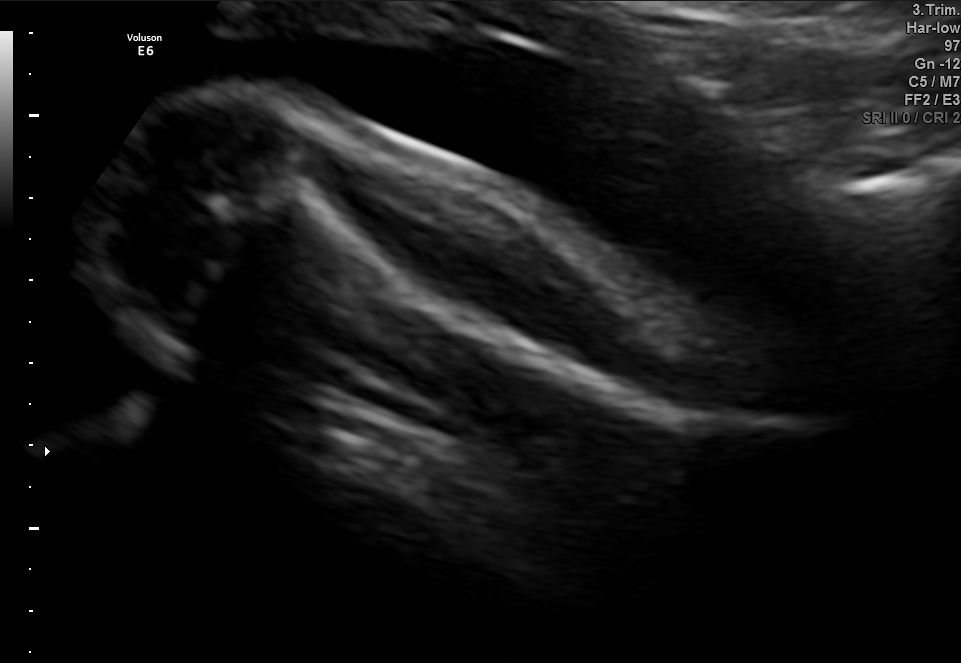
Which standard ultrasound plane is shown: fetal abdomen, fetal brain, fetal femur, fetal thorax, maternal cervix, or other? If it's fetal brain and one of the three standard brain planes (trans-thalamic, trans-cerebellum, trans-ventricular), name which.

Fetal femur